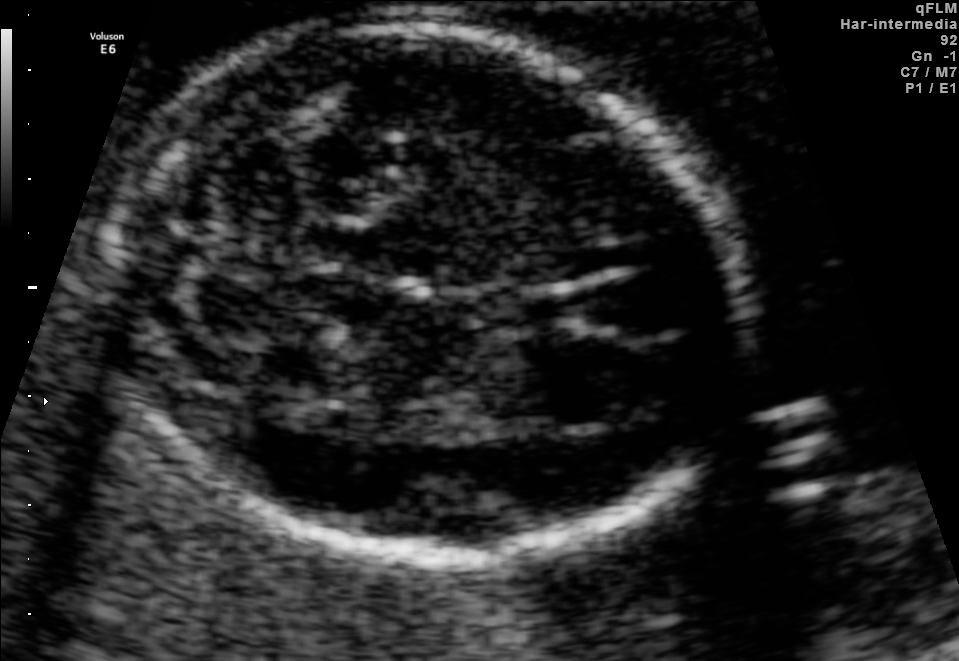
Fetal brain, trans-cerebellum plane. Locate the fetal head.

Head: [119,27,740,554]